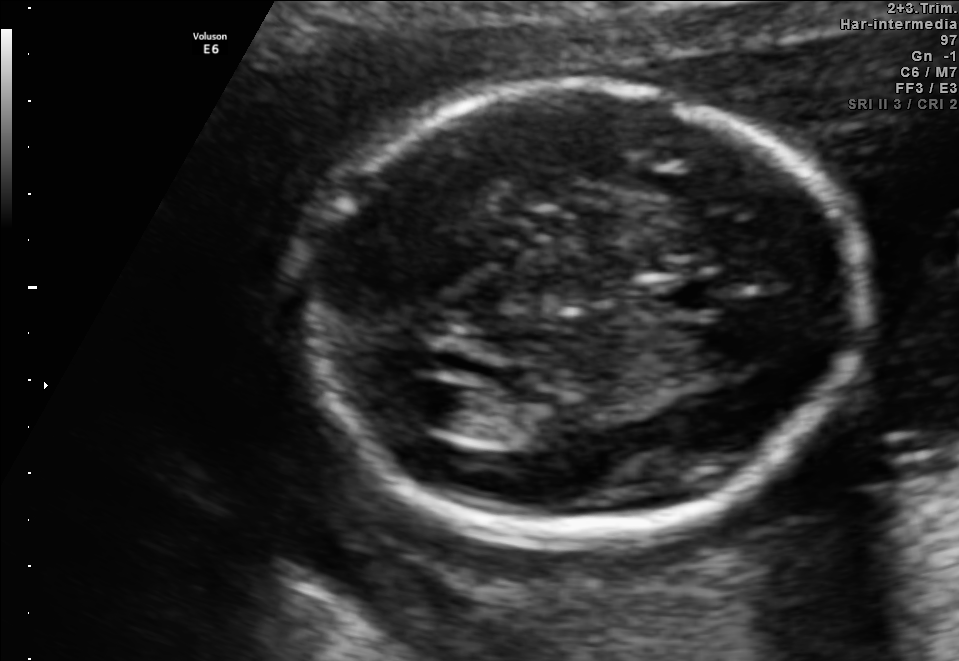
In this fetal brain, trans-ventricular plane, give bounding boxes for the head outline, cavum septum pellucidum (CSP), and lateral ventricle (LV), where visible.

Head: [279,72,876,553]
CSP: [635,276,727,317]
Lateral ventricle: [383,368,476,436]